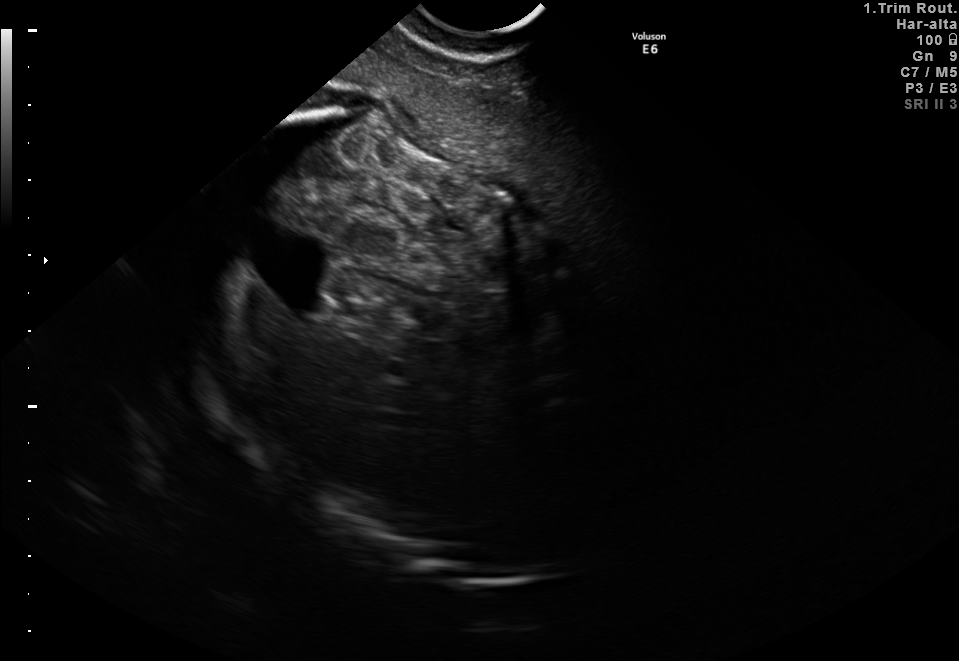
This is a 2D ultrasound frame. Does it show fetal abdomen, fetal brain, fetal femur, fetal thorax, maternal cervix, or other? If it's fetal brain and one of the three standard brain planes (trans-thalamic, trans-cerebellum, trans-ventricular), name which.

Other